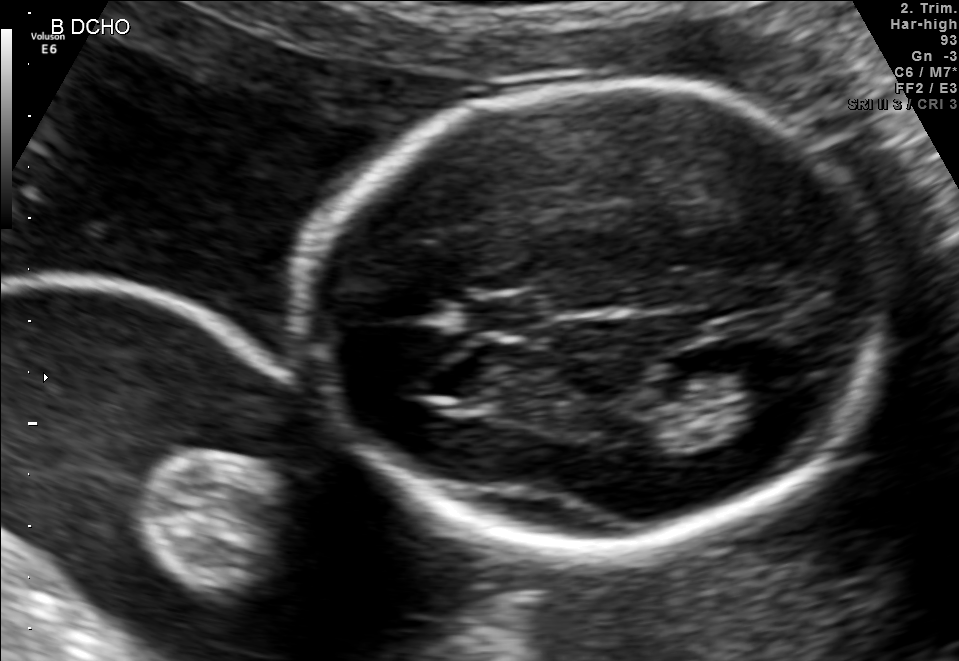
In this fetal brain, trans-thalamic plane, give the bounding box of the fetal head.

[305,81,870,548]